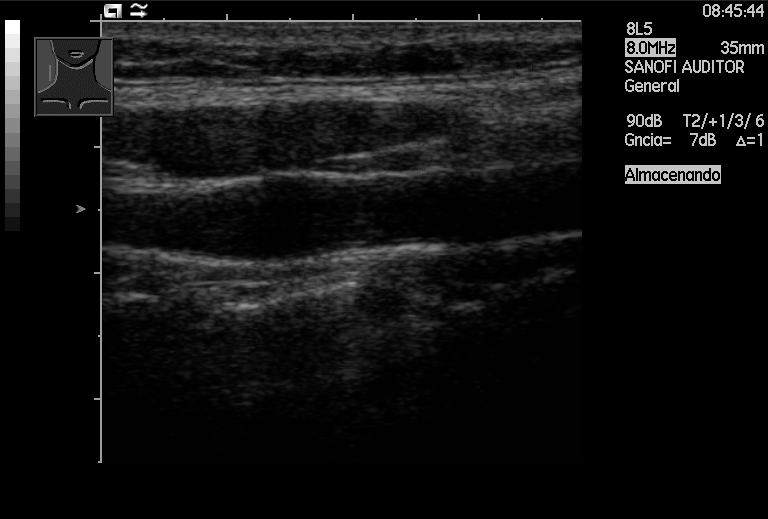
Classify this ultrasound image as one of these — fetal abdomen, fetal brain, fetal femur, fetal thorax, maternal cervix, or other. If it's fetal brain and one of the three standard brain planes (trans-thalamic, trans-cerebellum, trans-ventricular), name which.

Other